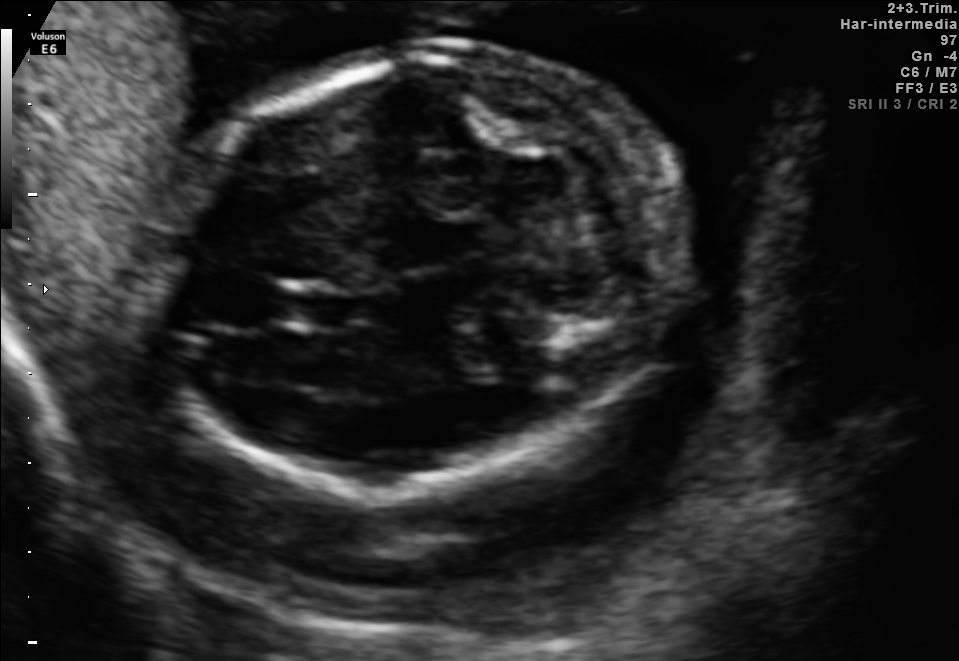
Fetal brain, trans-cerebellum plane. Where is the cavum septum pellucidum?

CSP bounding box: [278,283,352,331]